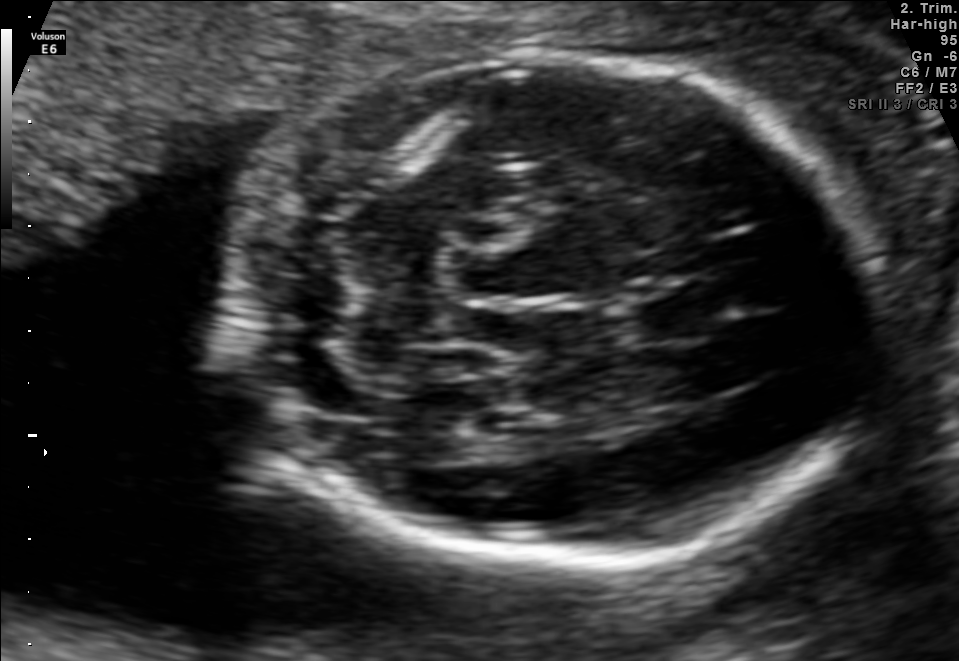
Fetal brain, trans-cerebellum plane. Locate the fetal head.

Head: [225,56,874,565]